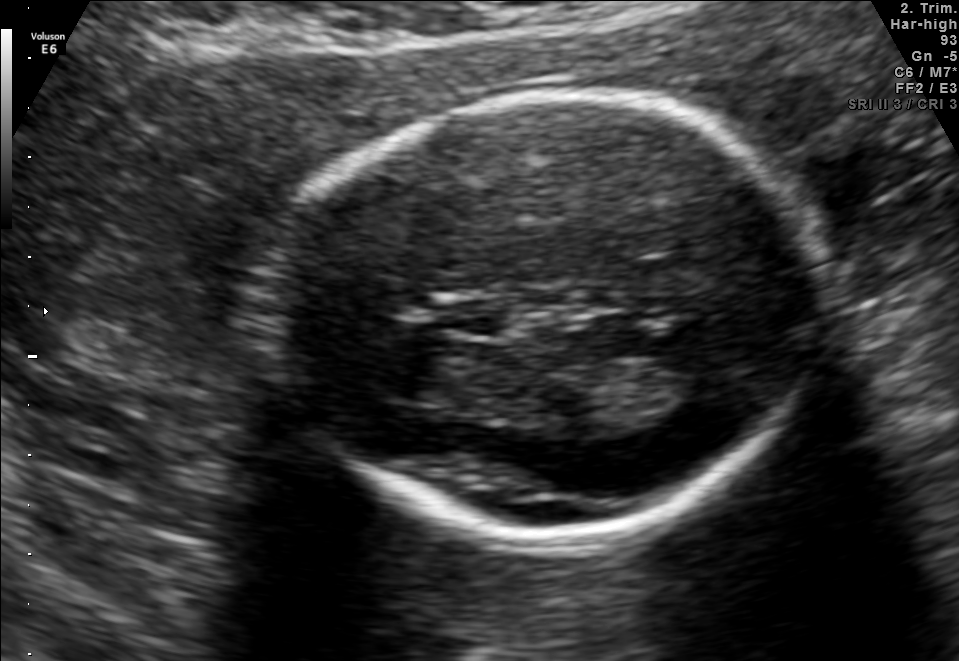
Fetal brain, trans-thalamic plane. Locate the fetal head.

Head: [268,93,819,538]